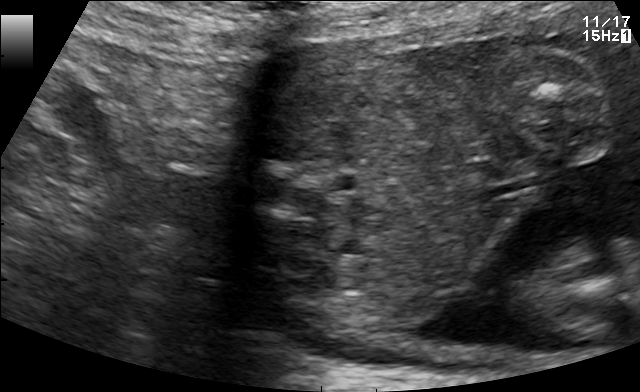
Classify this ultrasound image as one of these — fetal abdomen, fetal brain, fetal femur, fetal thorax, maternal cervix, or other. If it's fetal brain and one of the three standard brain planes (trans-thalamic, trans-cerebellum, trans-ventricular), name which.

Other